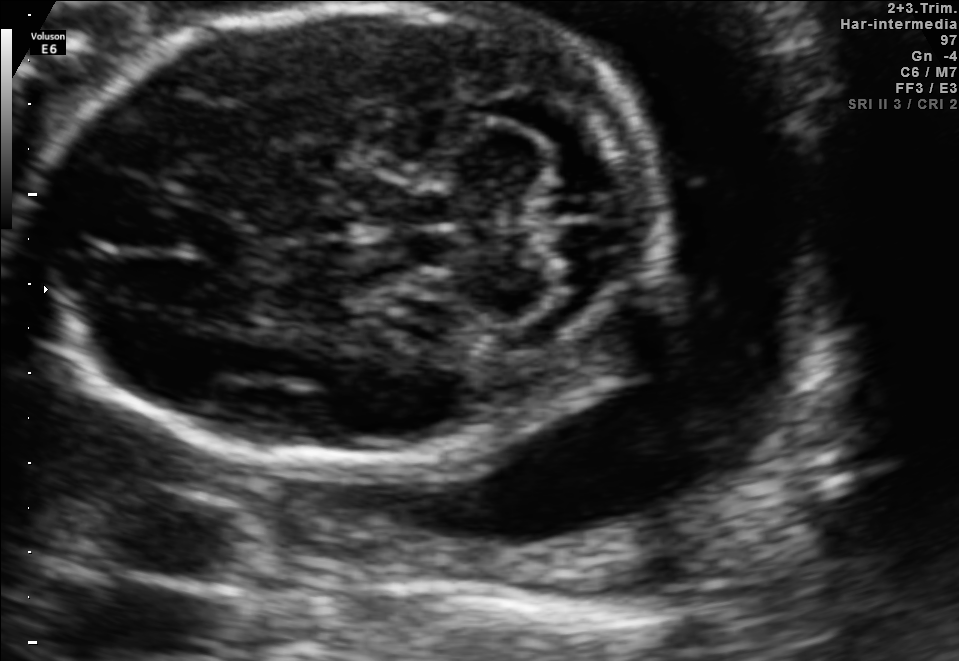
Which standard ultrasound plane is shown: fetal abdomen, fetal brain, fetal femur, fetal thorax, maternal cervix, or other? If it's fetal brain and one of the three standard brain planes (trans-thalamic, trans-cerebellum, trans-ventricular), name which.

Fetal brain (trans-cerebellum plane)